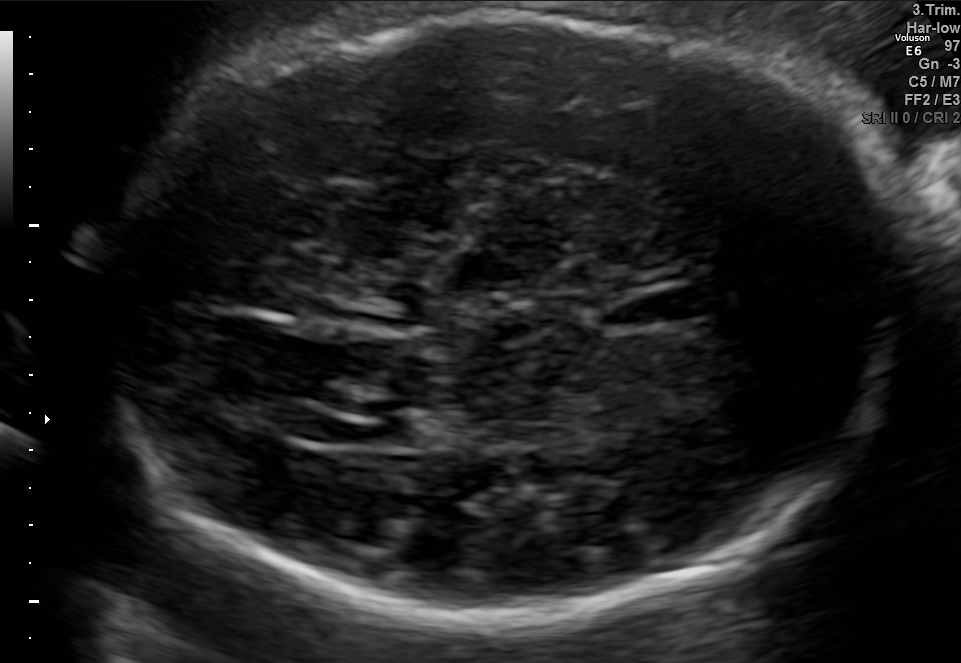
In this fetal brain, trans-ventricular plane, give the bounding box of the fetal head.

[90,11,917,630]